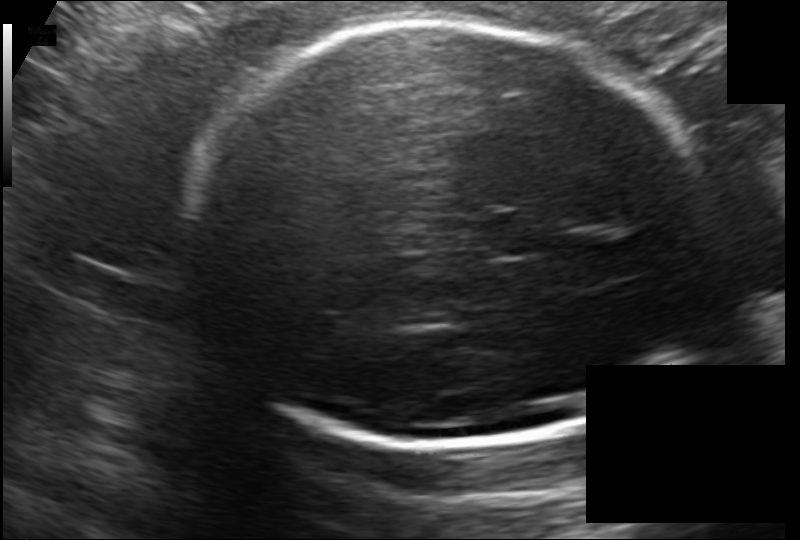
In this fetal head ultrasound, give the bounding box of the fetal head. Image width: 137.9 mm.

[189,21,705,445]